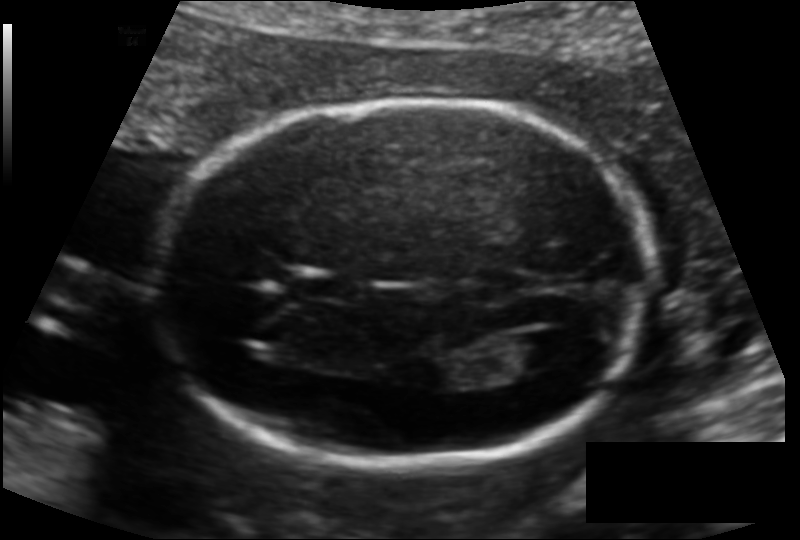
In this fetal head ultrasound, give the bounding box of the lateral ventricle. Image width: 102.6 mm.

[500,326,576,374]